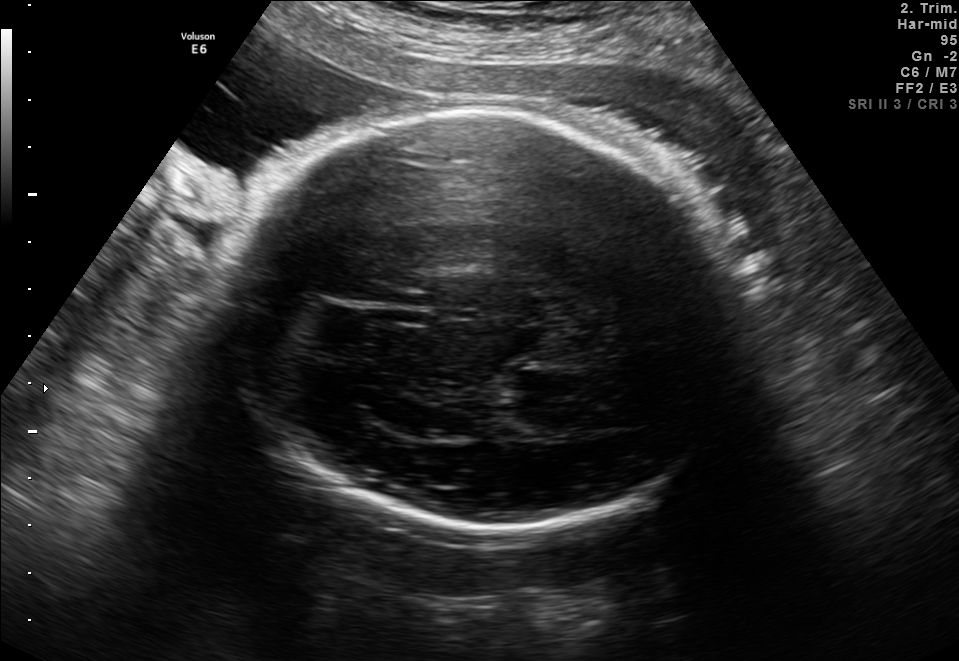
Fetal brain, trans-thalamic plane. Locate the lateral ventricle.

Lateral ventricle: [506,391,595,434]